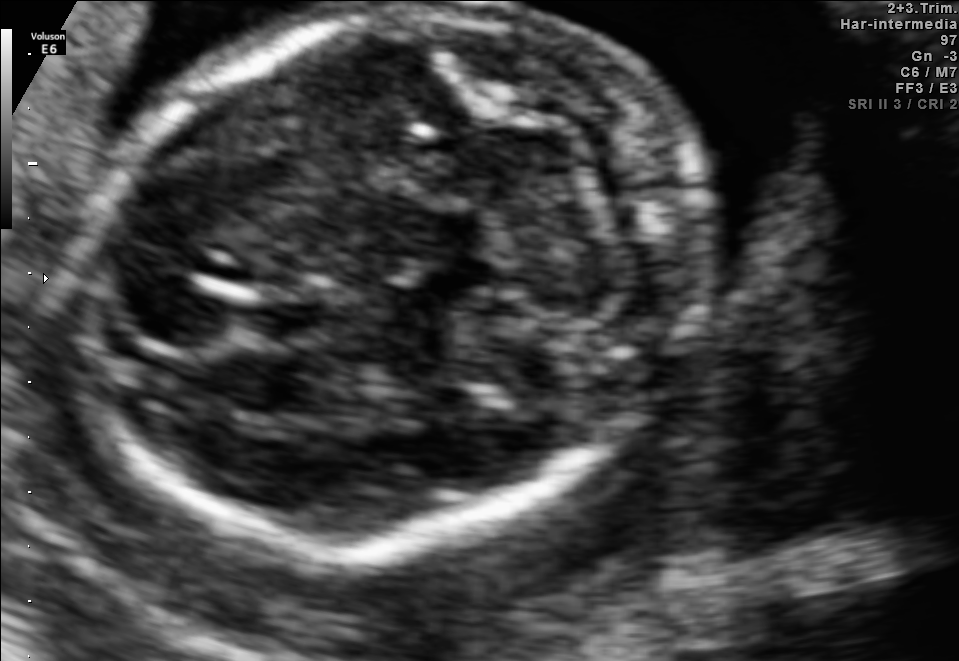
Fetal brain, trans-cerebellum plane. Give [x1,y1,x2,y2] bounding boxes for each visible structure among: fetal head, CSP, LV.

Head: [83,6,700,543]